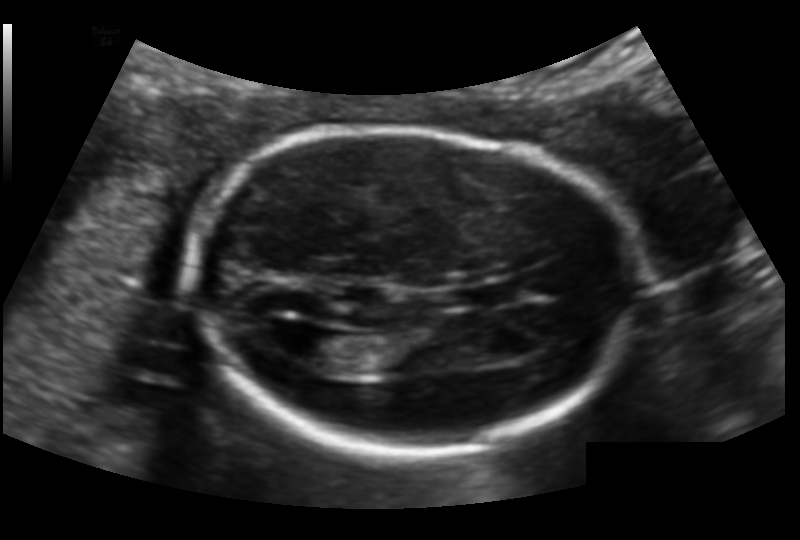
In this fetal head ultrasound, give the bounding box of the cavum septum pellucidum. Image width: 105.5 mm.

[468,279,524,310]